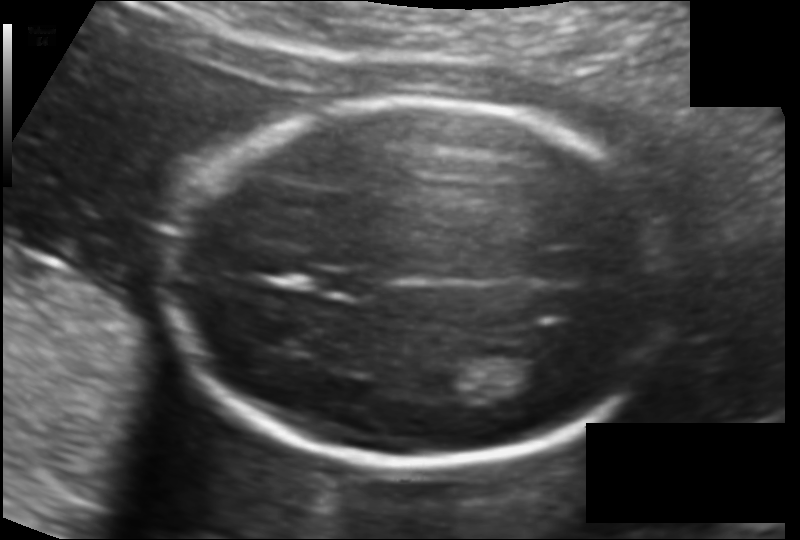
From this fetal ultrasound, estimate the head circumference (image width 97.1 mm).

Head circumference: 169.7 mm.